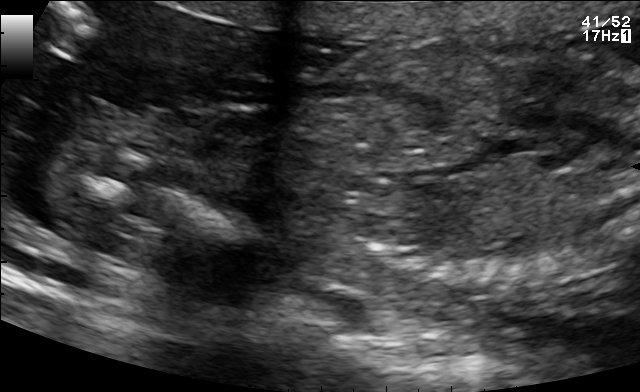
Identify the standard plane in this ultrasound image: fetal abdomen, fetal brain, fetal femur, fetal thorax, maternal cervix, or other. If it's fetal brain and one of the three standard brain planes (trans-thalamic, trans-cerebellum, trans-ventricular), name which.

Other